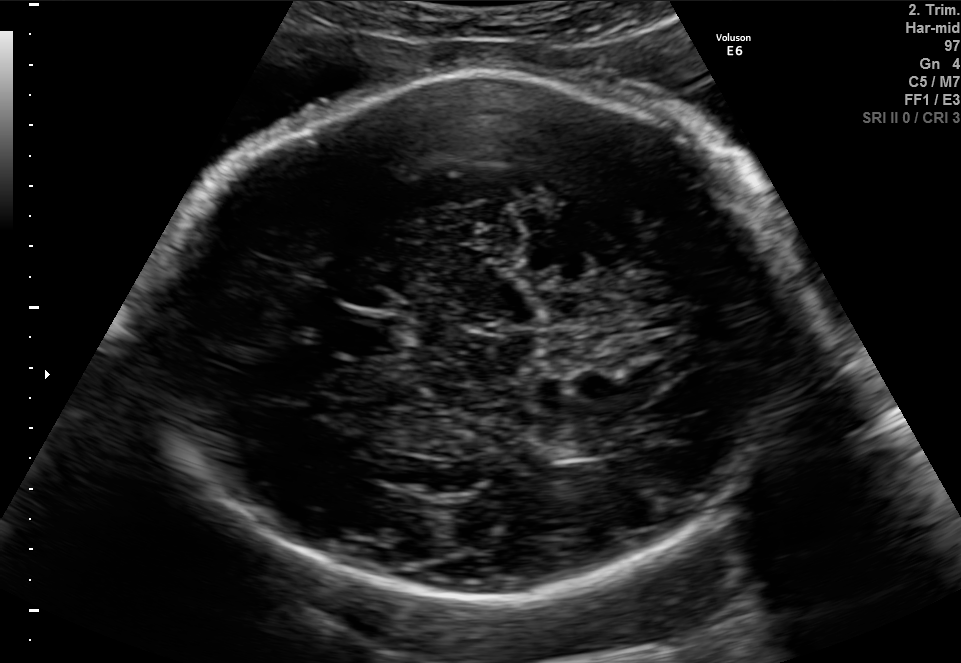
Fetal brain, trans-thalamic plane. Where is the cavum septum pellucidum?

CSP bounding box: [341,314,397,355]